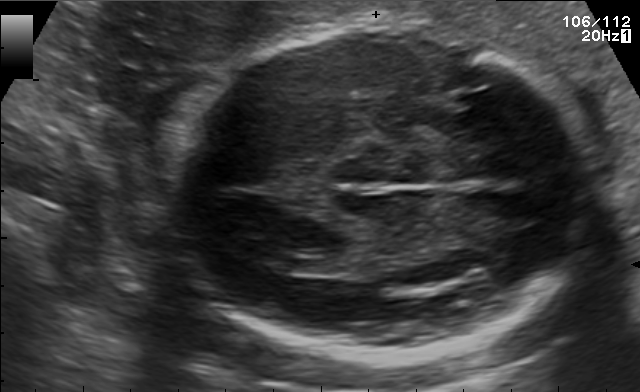
Fetal brain, trans-ventricular plane. Locate the fetal head and, if visible, the cavum septum pellucidum (CSP) and lateral ventricle (LV). Give bounding boxes as [x1,y1,x2,y2].

Head: [157,21,609,370]
Lateral ventricle: [270,255,306,274]